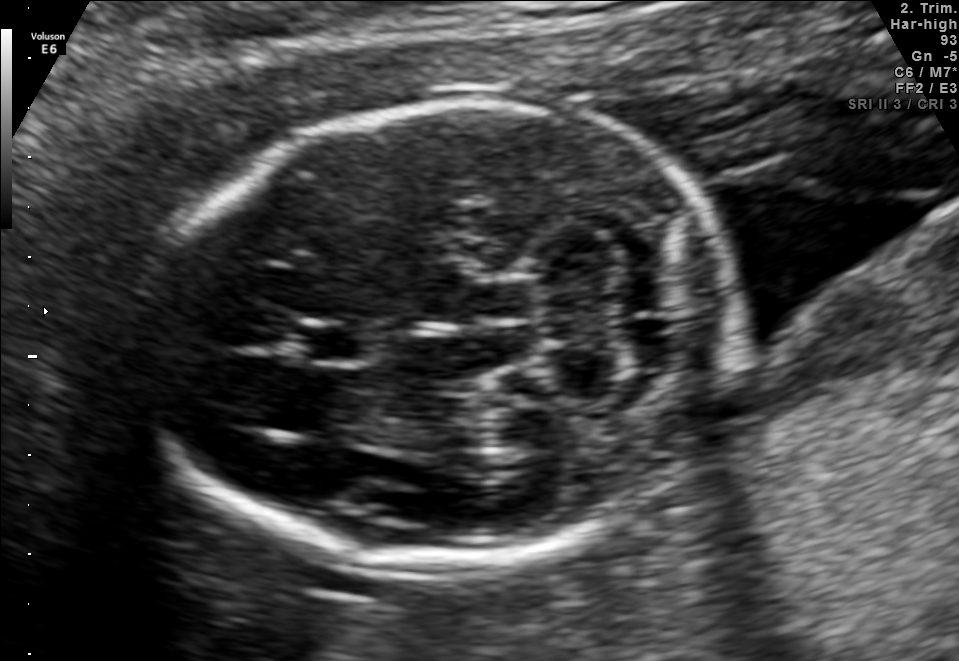
In this fetal brain, trans-cerebellum plane, give bounding boxes for the head outline, cavum septum pellucidum (CSP), and lateral ventricle (LV), where visible.

Head: [152,103,733,564]
CSP: [299,319,376,364]